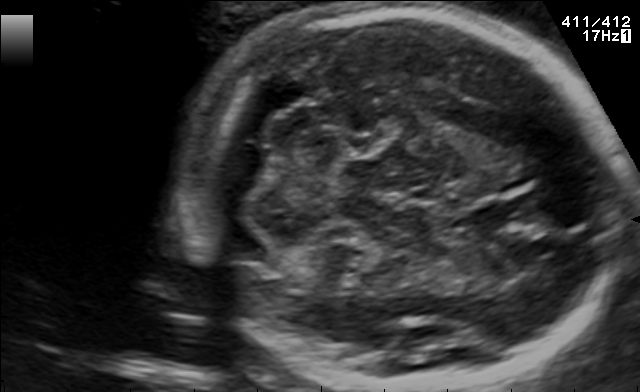
Fetal brain, trans-cerebellum plane. Where is the fetal head?

Head bounding box: [191,4,619,387]